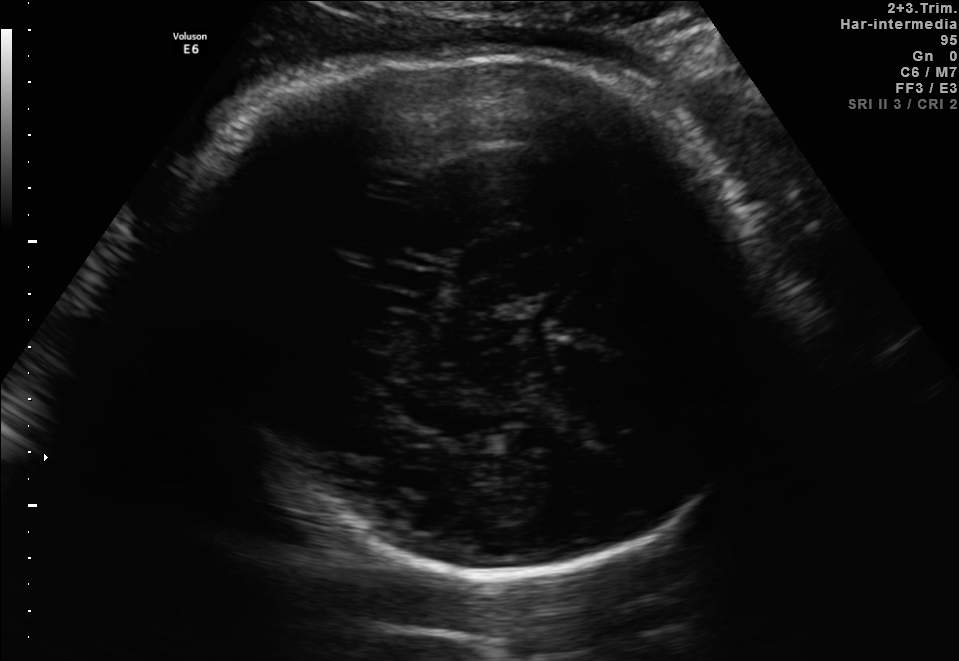
In this fetal brain, trans-thalamic plane, give bounding boxes for the head outline, cavum septum pellucidum (CSP), and lateral ventricle (LV), where visible.

Head: [220,55,767,592]